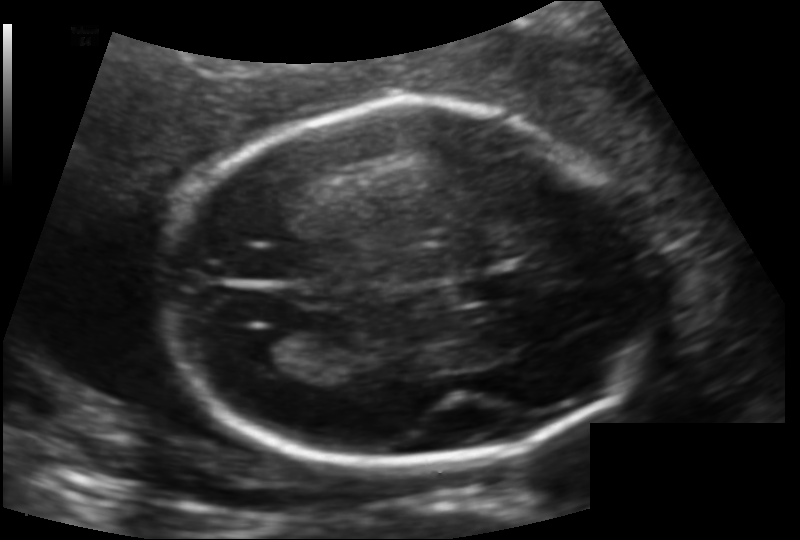
Estimate the fetal head circumference from this 2D ultrasound. Image width: 106.2 mm.

Head circumference: 185.7 mm.